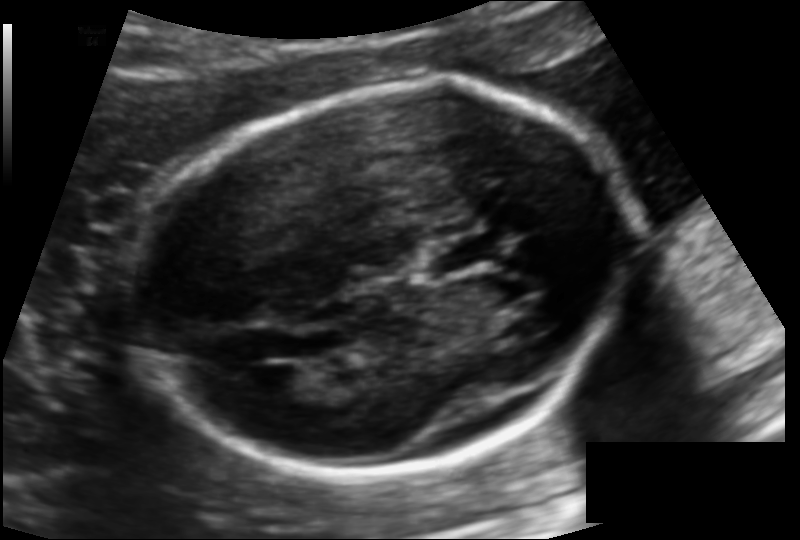
In this fetal head ultrasound, give the bounding box of the cavum septum pellucidum. Image width: 99.2 mm.

[416,228,503,284]